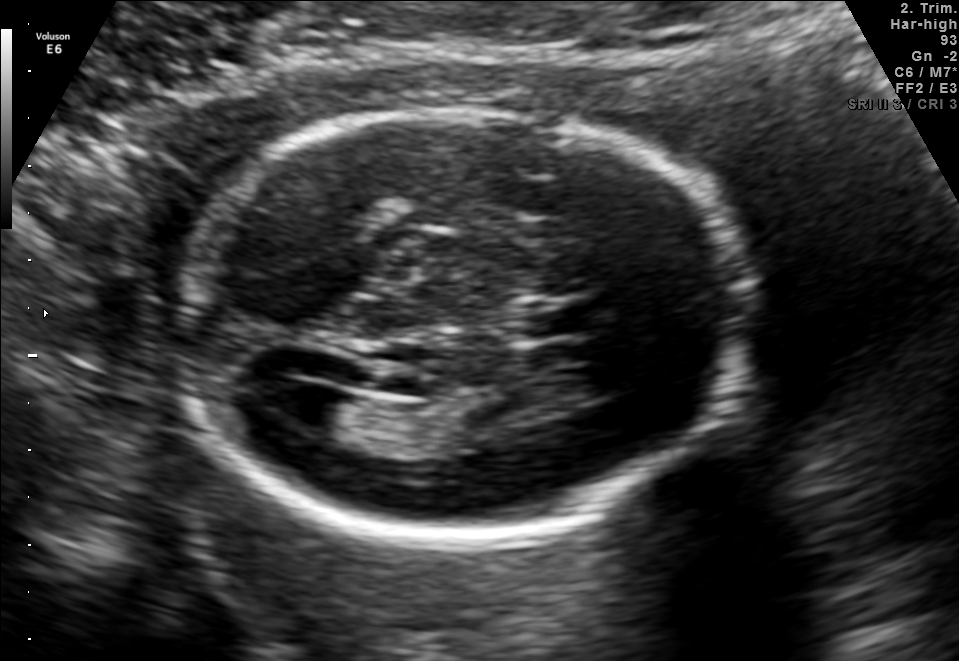
Fetal brain, trans-ventricular plane. Give [x1,y1,x2,y2] bounding boxes for each visible structure among: fetal head, CSP, LV.

Head: [167,95,762,556]
CSP: [530,301,581,338]
Lateral ventricle: [261,372,342,433]